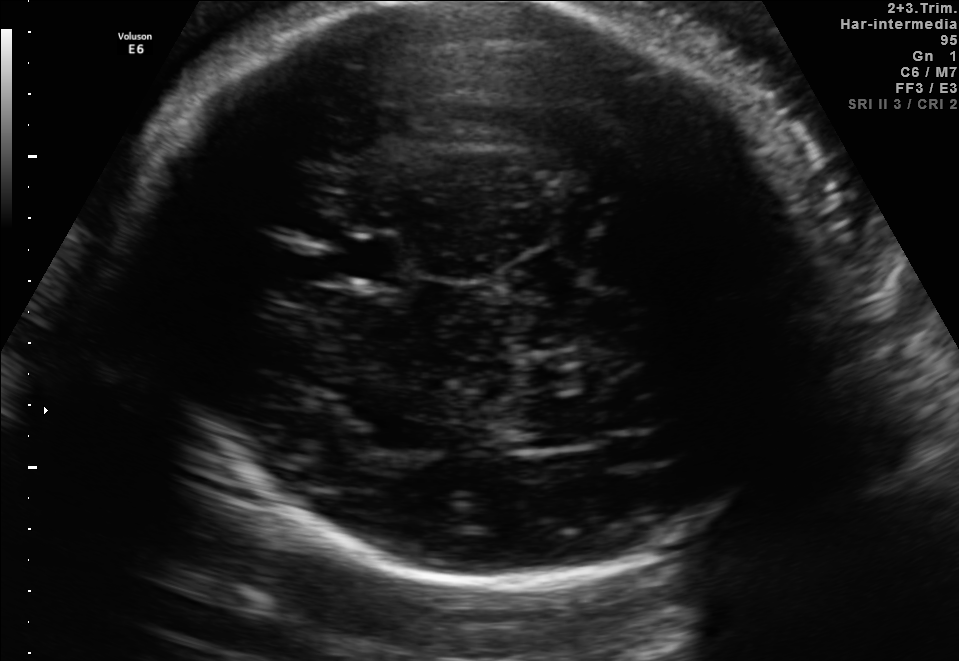
Fetal brain, trans-thalamic plane. Where is the lateral ventricle?

Lateral ventricle bounding box: [501,395,605,453]